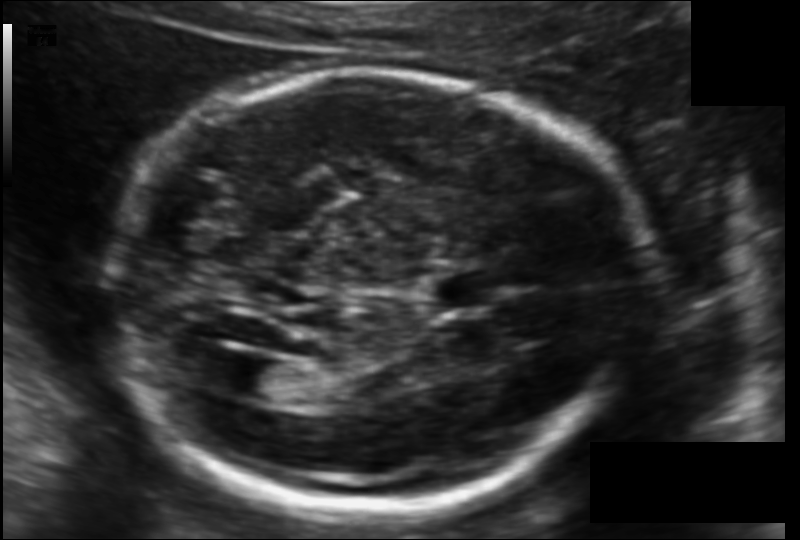
Fetal head ultrasound. Image width: 95.3 mm. Give [x1,y1,x2,y2] bounding boxes for each visible structure among: fetal head, CSP, LV.

Head: [104,69,634,510]
CSP: [428,262,504,317]
Lateral ventricle: [221,355,293,402]